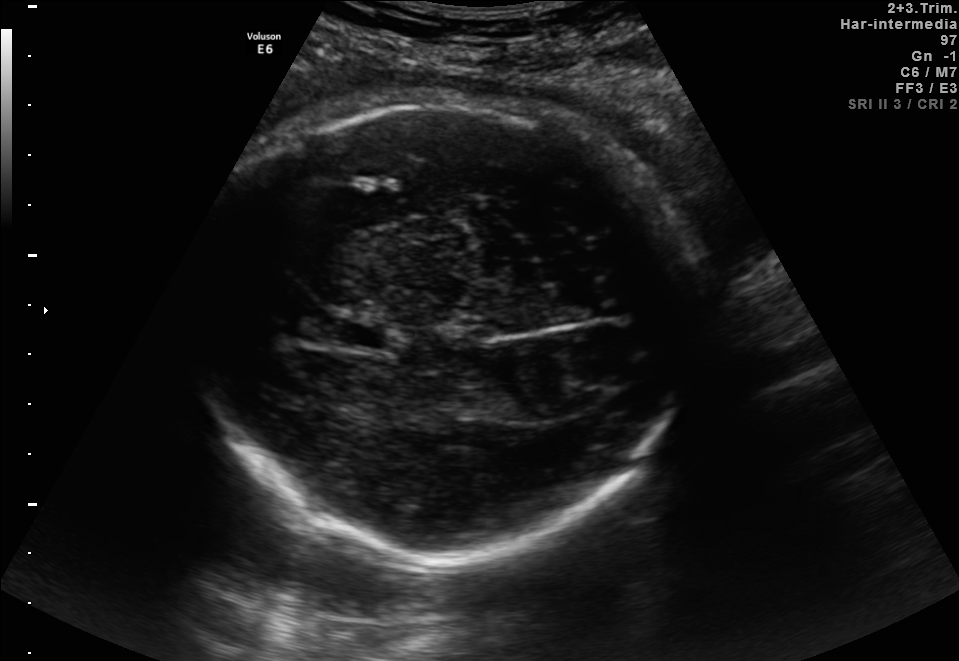
Fetal brain, trans-thalamic plane. Locate the cavum septum pellucidum.

CSP: [334,318,388,350]